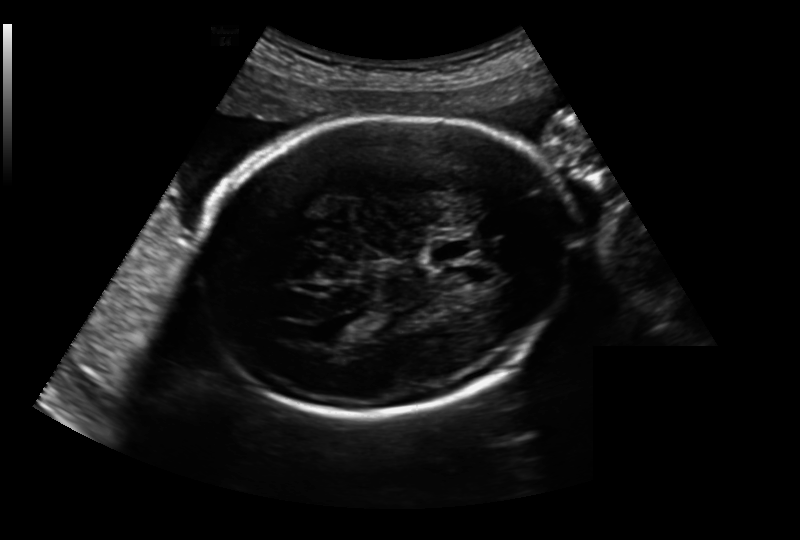
Measure the fetal head circumference shown in this ultrasound image. Image width: 170.6 mm.

Head circumference: 233.3 mm.